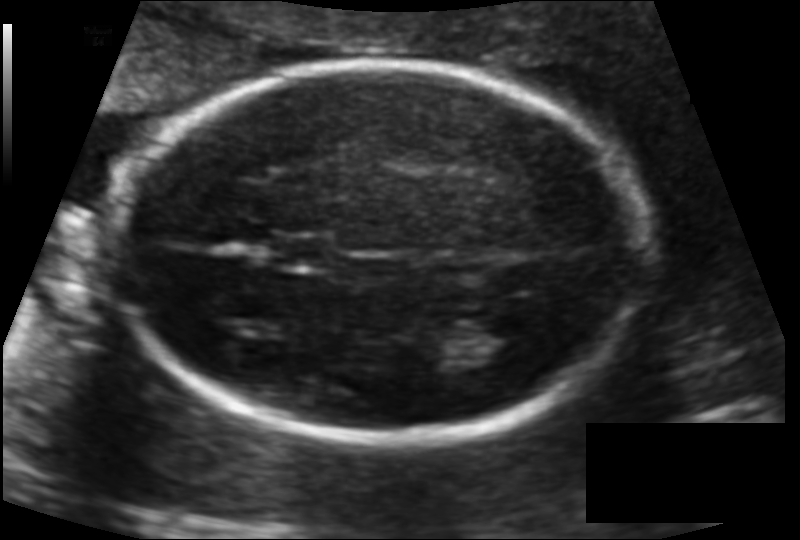
What is the fetal head circumference? Image width is 91.7 mm.

167.2 mm